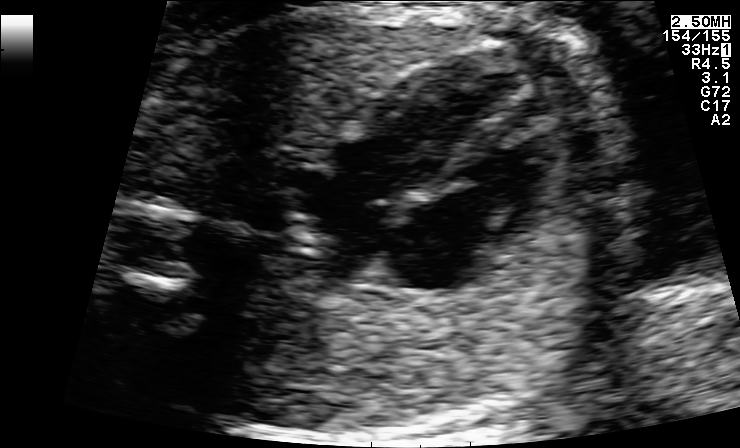
Which standard ultrasound plane is shown: fetal abdomen, fetal brain, fetal femur, fetal thorax, maternal cervix, or other? If it's fetal brain and one of the three standard brain planes (trans-thalamic, trans-cerebellum, trans-ventricular), name which.

Fetal thorax